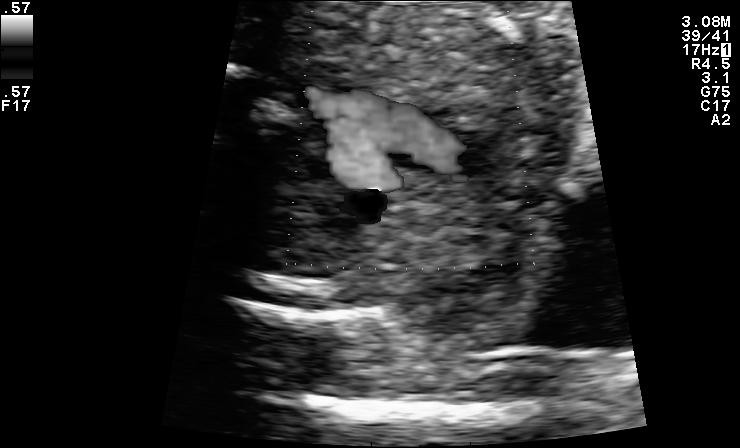
Classify this ultrasound image as one of these — fetal abdomen, fetal brain, fetal femur, fetal thorax, maternal cervix, or other. If it's fetal brain and one of the three standard brain planes (trans-thalamic, trans-cerebellum, trans-ventricular), name which.

Other